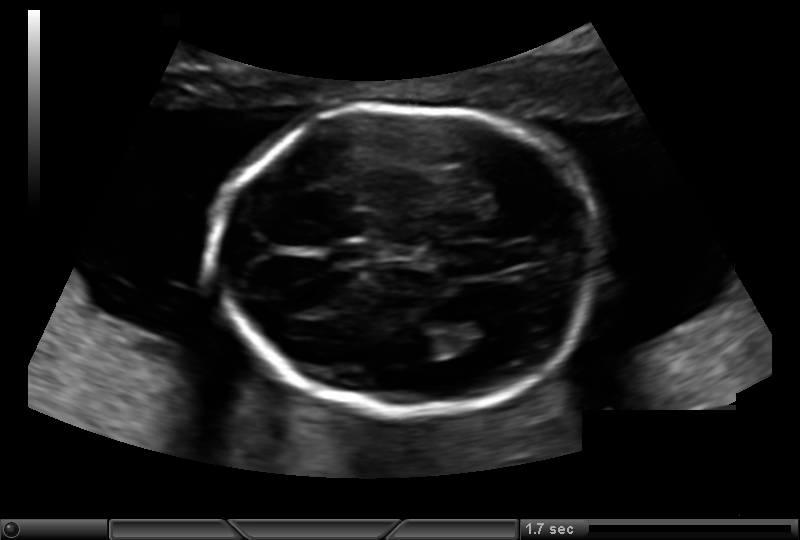
Fetal head ultrasound. Image width: 107.7 mm. Locate the cavum septum pellucidum.

CSP: [334,242,375,263]